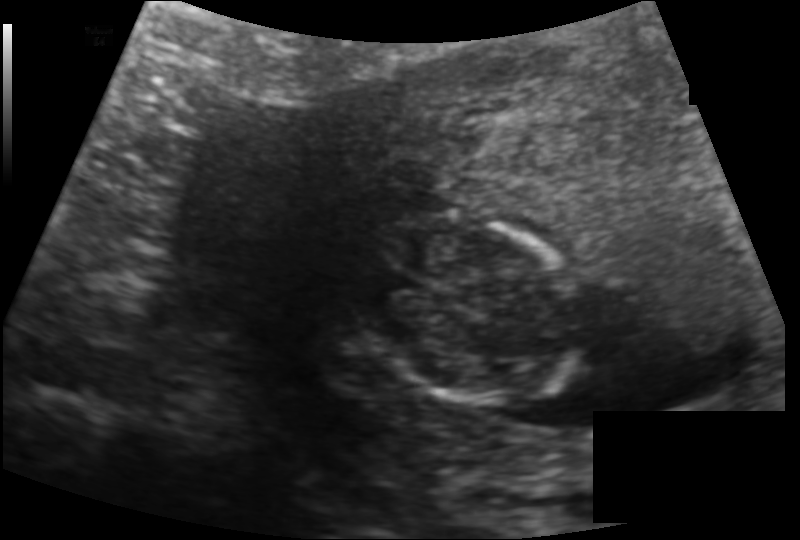
Fetal head ultrasound. Image width: 102.6 mm. Locate the fetal head and, if visible, the cavum septum pellucidum (CSP) and lateral ventricle (LV). Give bounding boxes as [x1,y1,x2,y2].

Head: [360,215,581,404]